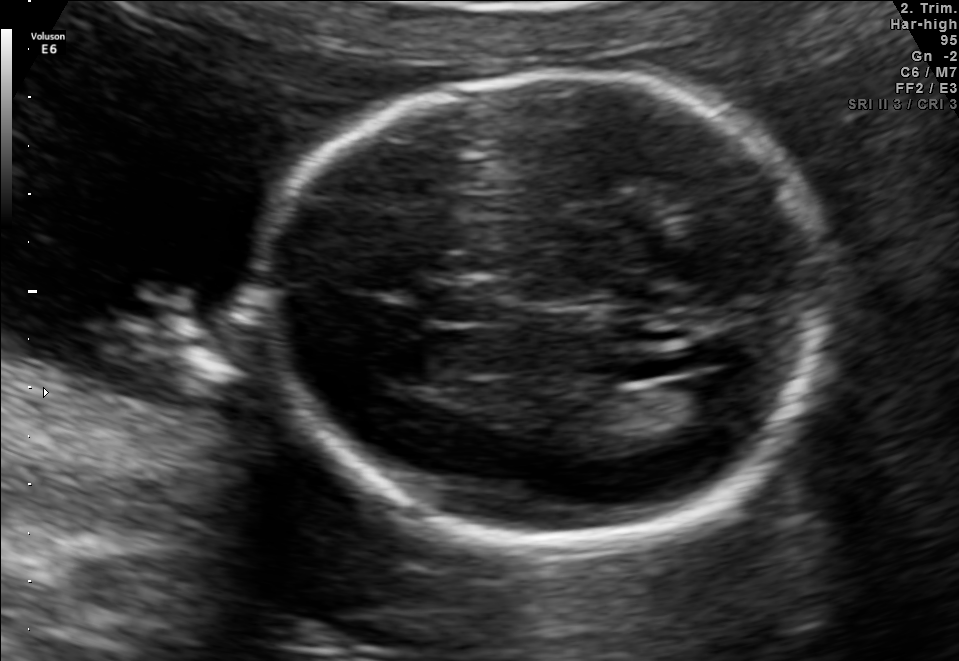
Fetal brain, trans-ventricular plane. Locate the fetal head and, if visible, the cavum septum pellucidum (CSP) and lateral ventricle (LV). Give bounding boxes as [x1,y1,x2,y2].

Head: [244,65,855,556]
CSP: [427,290,497,323]
Lateral ventricle: [670,369,750,431]